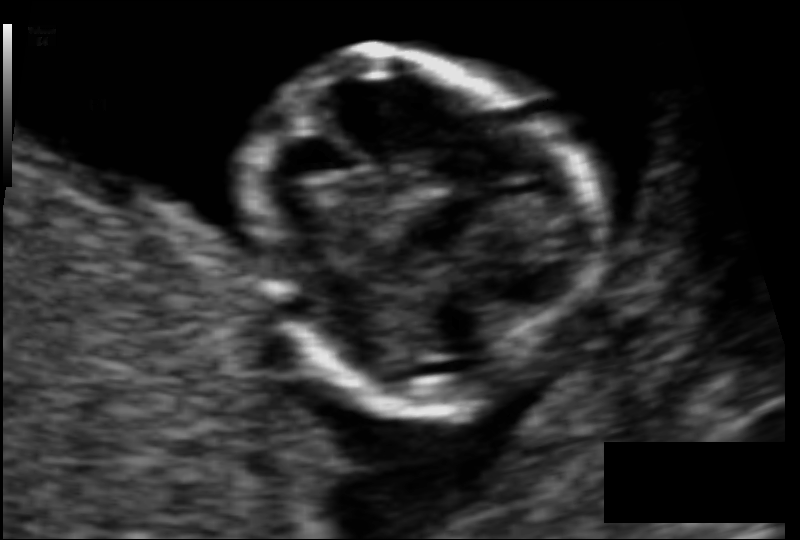
Fetal head ultrasound. Image width: 54.6 mm. Locate the fetal head and, if visible, the cavum septum pellucidum (CSP) and lateral ventricle (LV). Give bounding boxes as [x1,y1,x2,y2].

Head: [239,59,582,398]